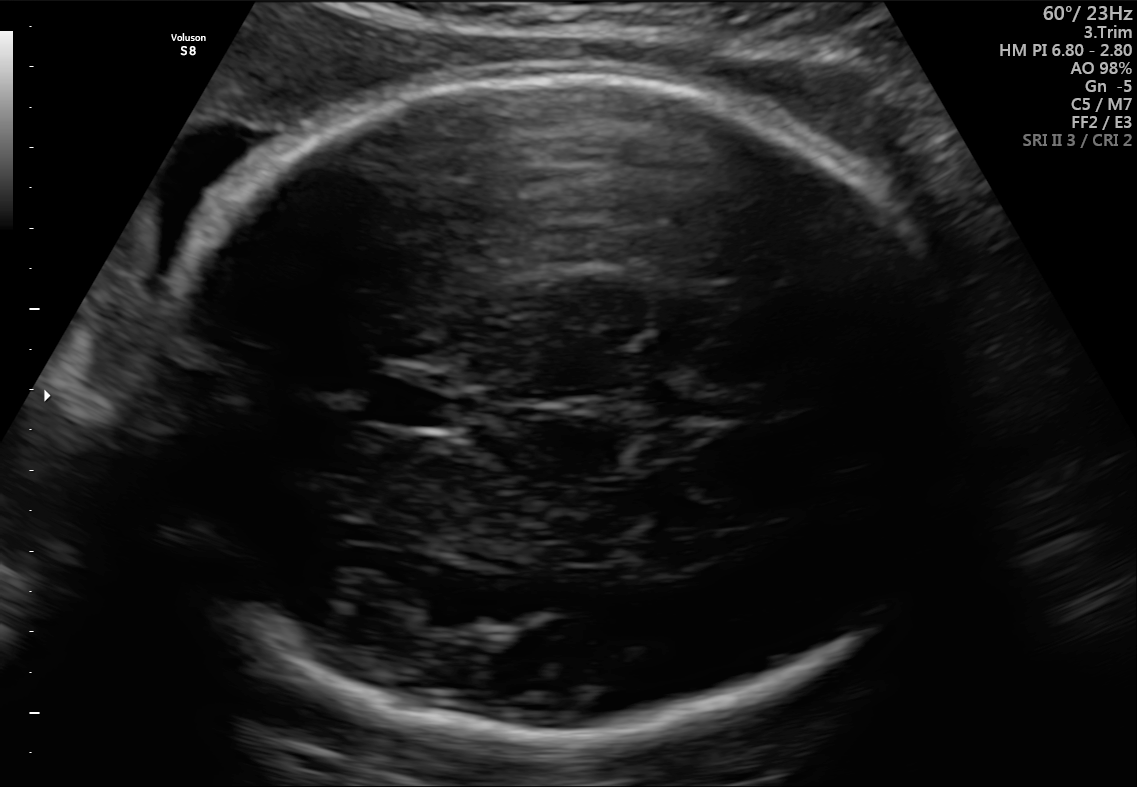
Fetal brain, trans-thalamic plane. Locate the fetal head.

Head: [159,75,964,743]